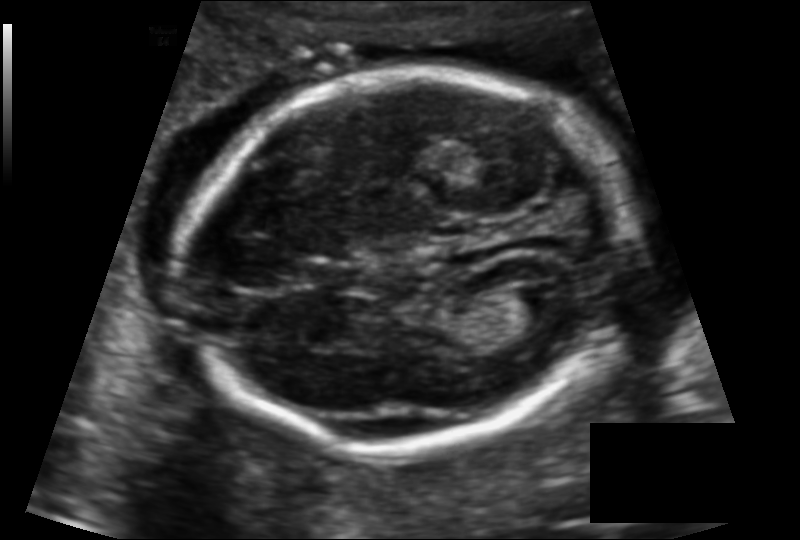
In this fetal head ultrasound, give the bounding box of the lateral ventricle. Image width: 99.3 mm.

[505,276,577,332]